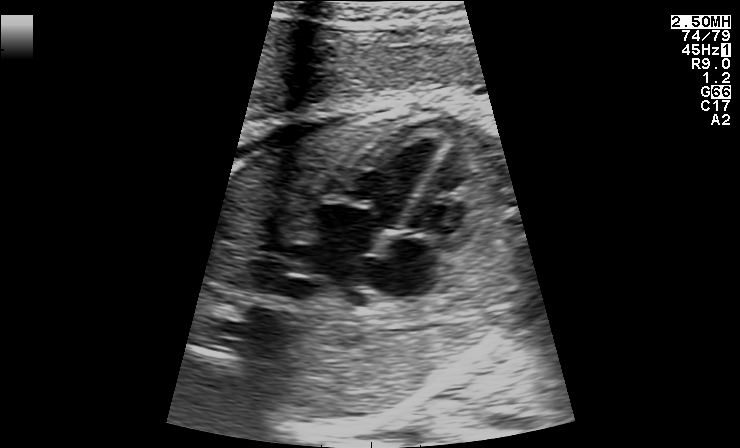
Identify the standard plane in this ultrasound image: fetal abdomen, fetal brain, fetal femur, fetal thorax, maternal cervix, or other. If it's fetal brain and one of the three standard brain planes (trans-thalamic, trans-cerebellum, trans-ventricular), name which.

Fetal thorax